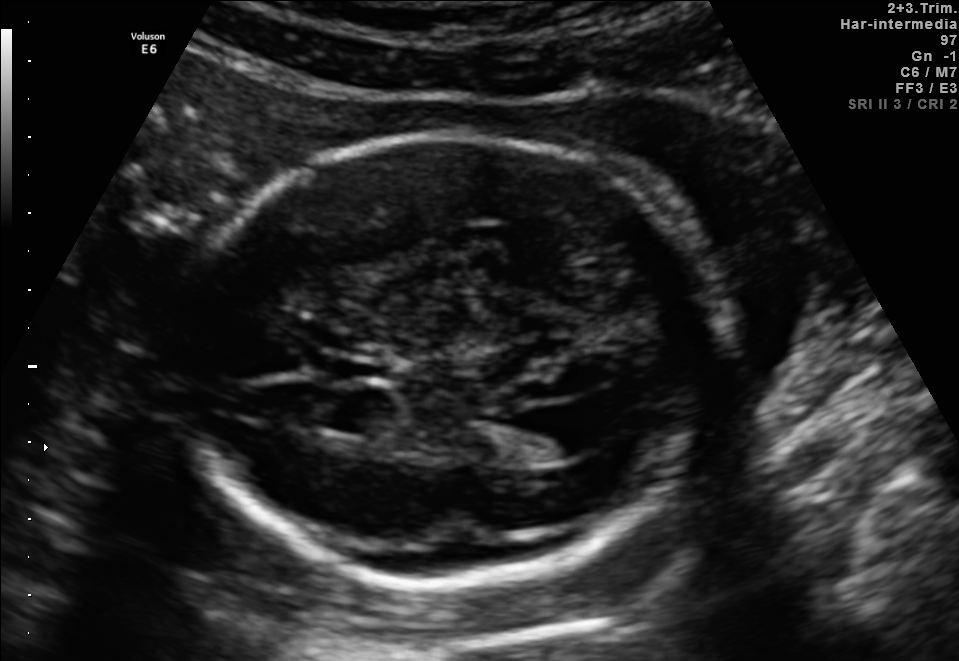
Fetal brain, trans-ventricular plane. Where is the lateral ventricle?

Lateral ventricle bounding box: [524,394,619,464]